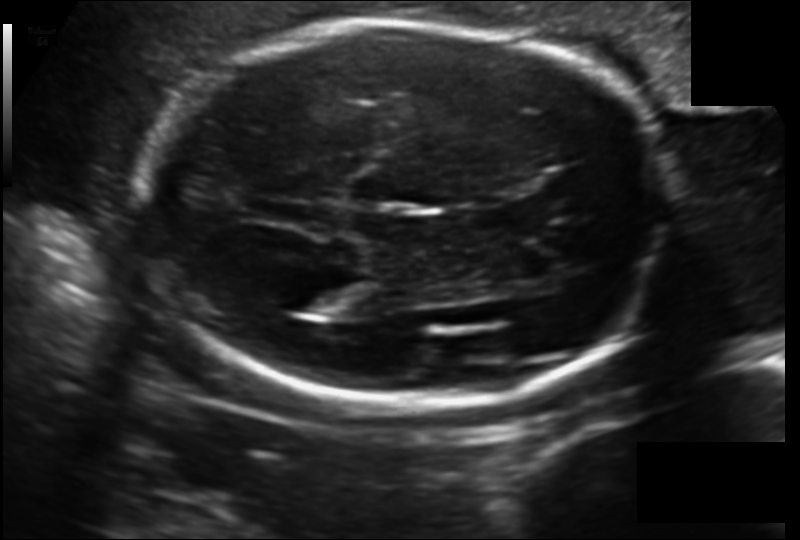
Fetal head ultrasound. Image width: 121.4 mm. Locate the fetal head.

Head: [143,19,669,407]